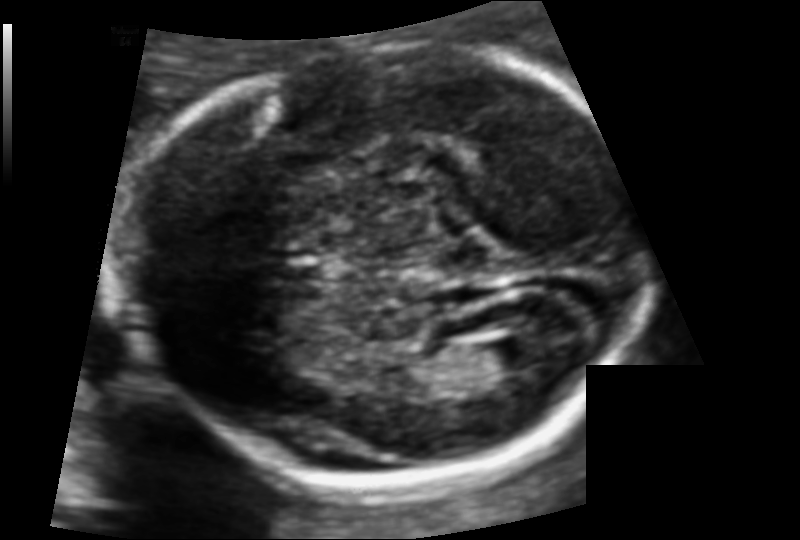
Measure the fetal head circumference shown in this ultrasound image. Image width: 84.2 mm.

Head circumference: 163.7 mm.